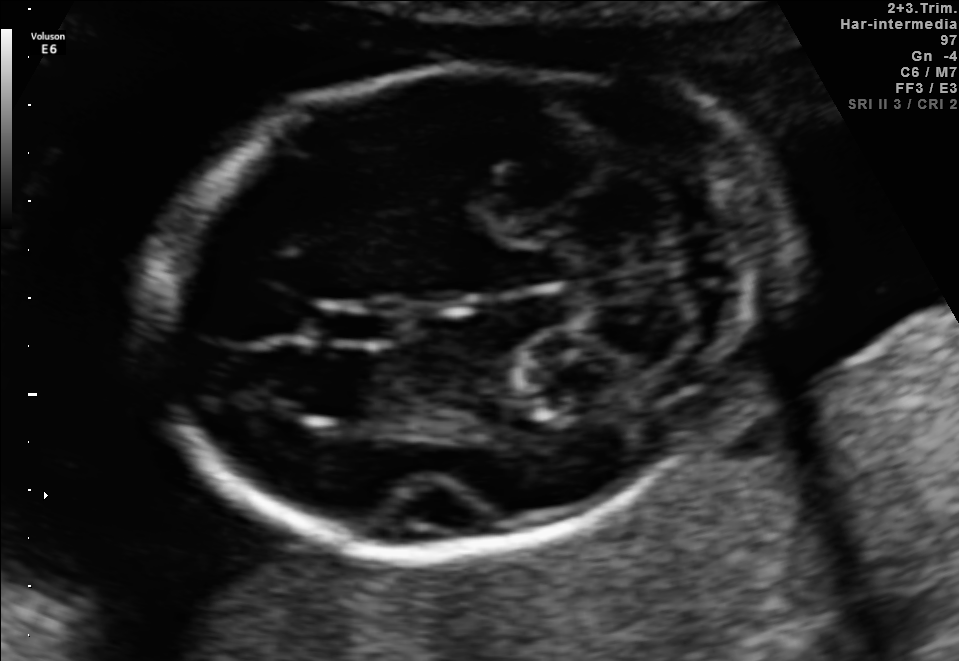
Classify this ultrasound image as one of these — fetal abdomen, fetal brain, fetal femur, fetal thorax, maternal cervix, or other. If it's fetal brain and one of the three standard brain planes (trans-thalamic, trans-cerebellum, trans-ventricular), name which.

Fetal brain (trans-cerebellum plane)